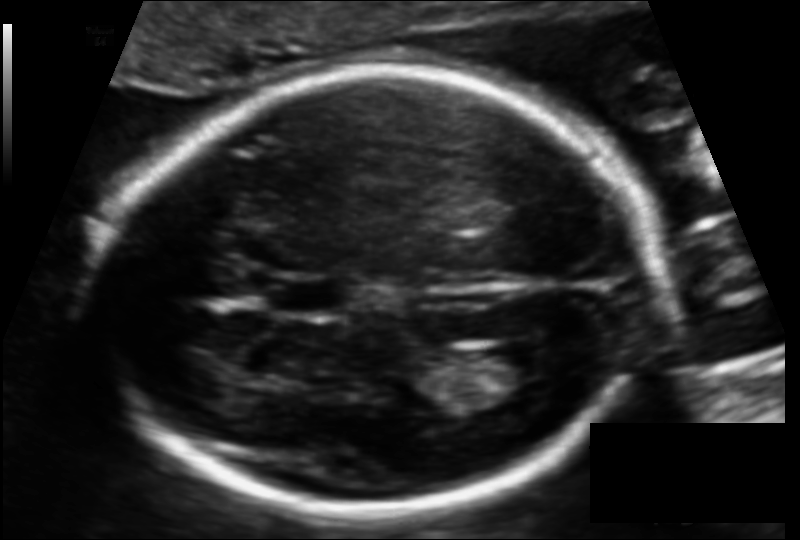
What is the fetal head circumference? Image width is 89.8 mm.

186.5 mm